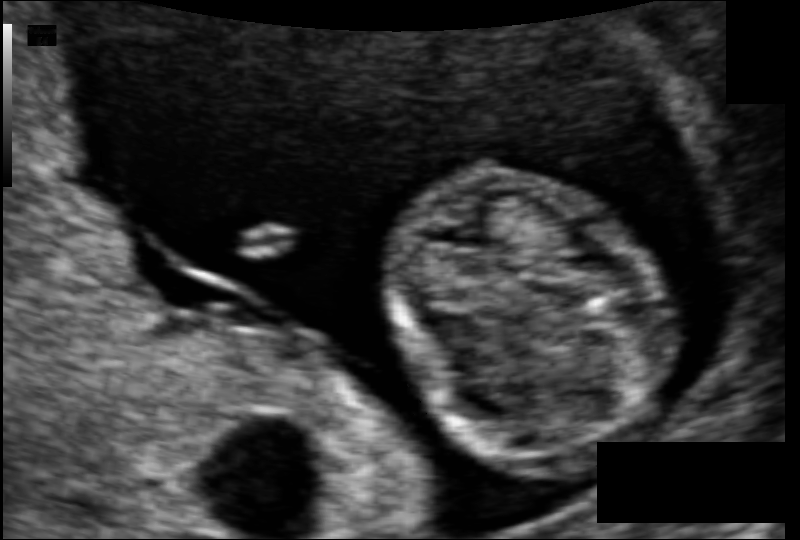
In this fetal head ultrasound, give the bounding box of the fetal head. Image width: 59.6 mm.

[387,163,668,460]